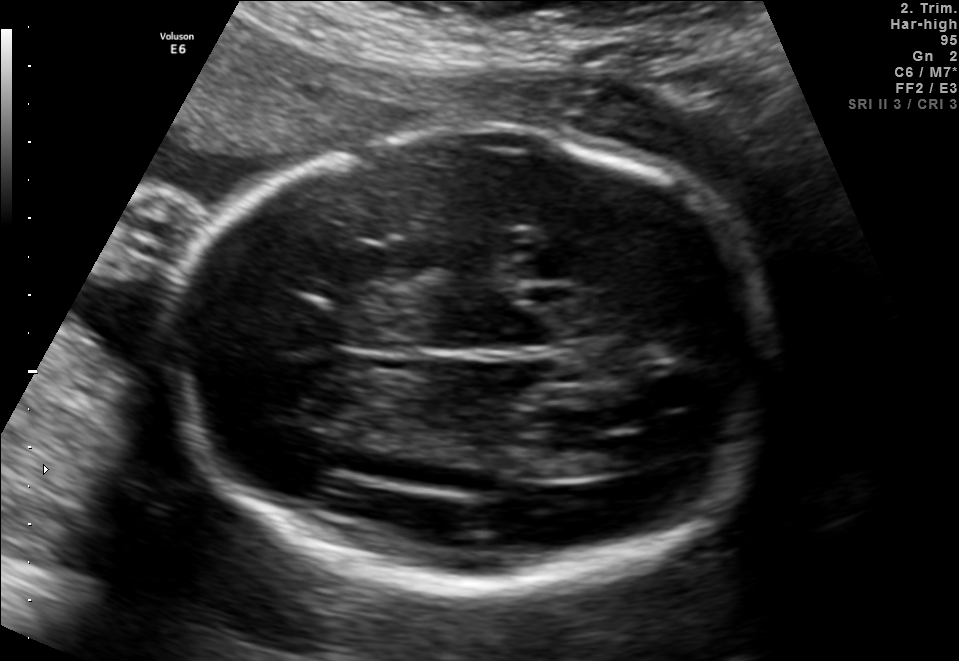
In this fetal brain, trans-thalamic plane, give the bounding box of the fetal head.

[160,127,787,594]